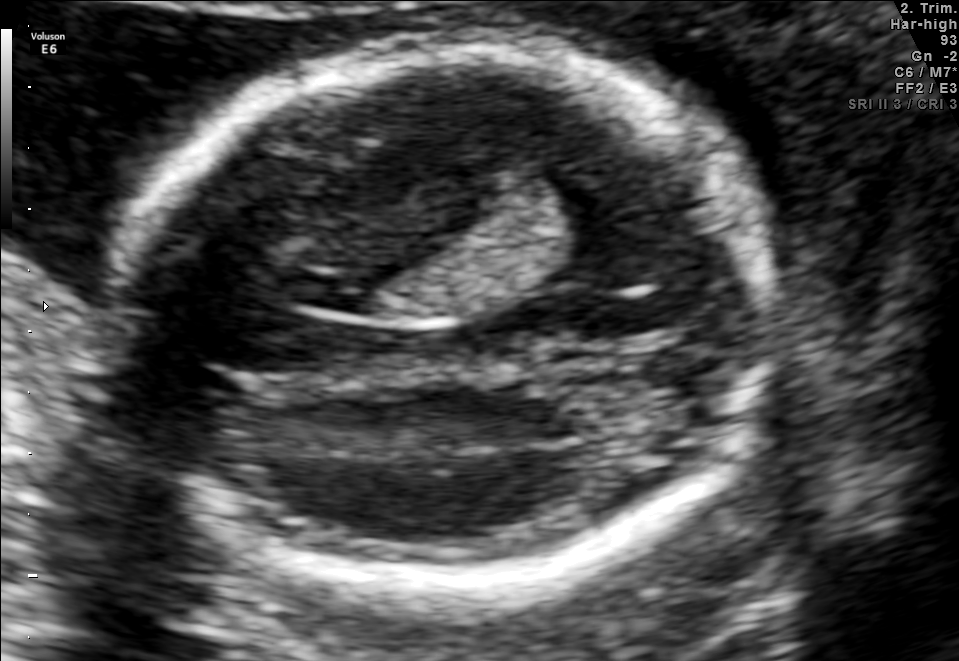
Fetal brain, trans-ventricular plane. Where is the fetal head?

Head bounding box: [102,43,791,592]